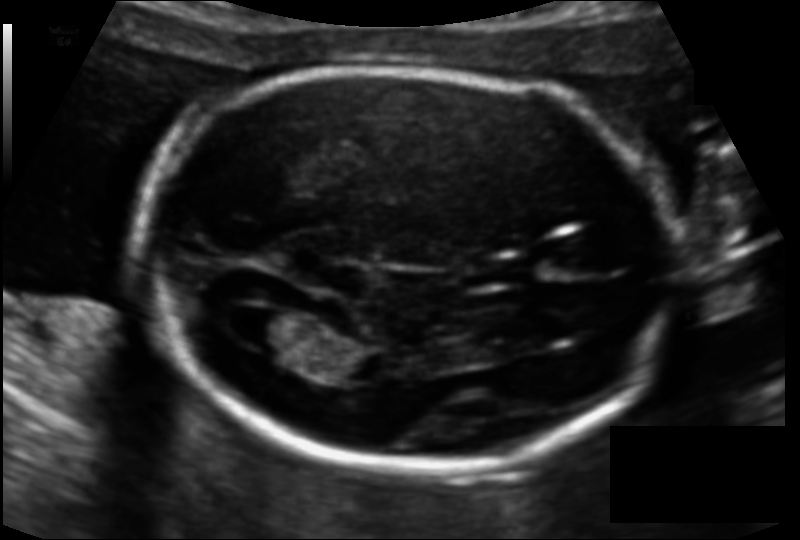
In this fetal head ultrasound, give bounding boxes for the head outline, cavum septum pellucidum (CSP), and lateral ventricle (LV), where visible. Image width: 89.1 mm.

Head: [140,66,673,471]
CSP: [468,252,532,293]
Lateral ventricle: [222,297,297,355]